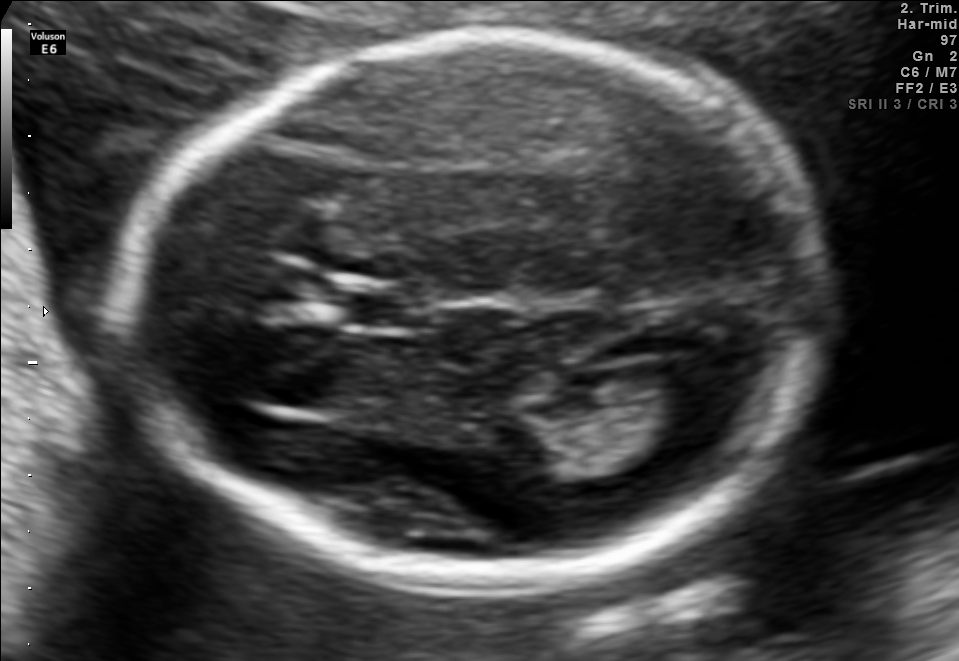
Fetal brain, trans-ventricular plane. Locate the fetal head and, if visible, the cavum septum pellucidum (CSP) and lateral ventricle (LV). Give bounding boxes as [x1,y1,x2,y2].

Head: [131,22,840,589]
CSP: [349,291,428,329]